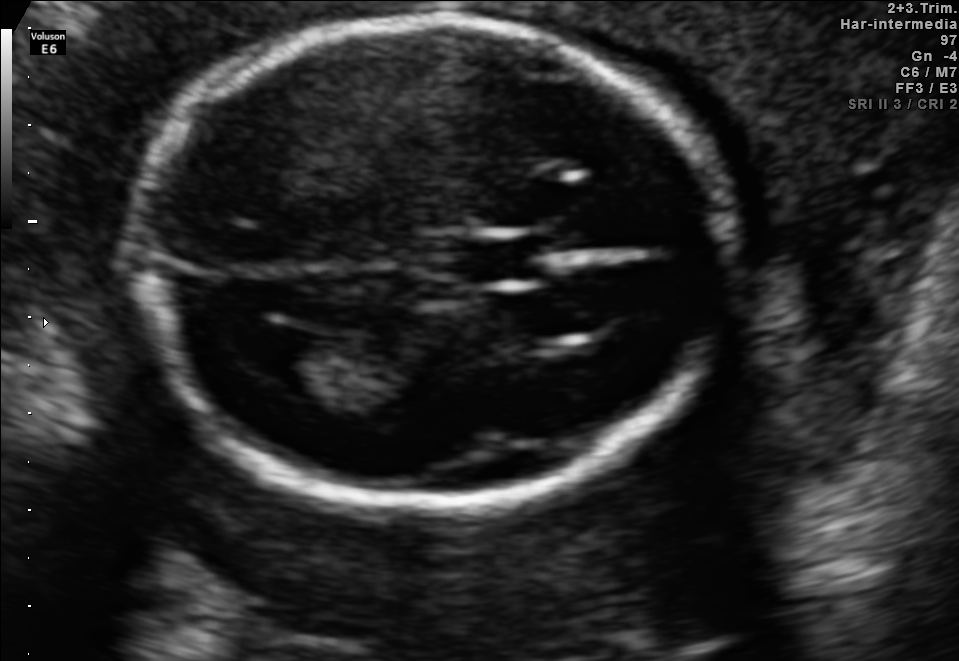
Fetal brain, trans-ventricular plane. Where is the fetal head?

Head bounding box: [120,13,741,512]